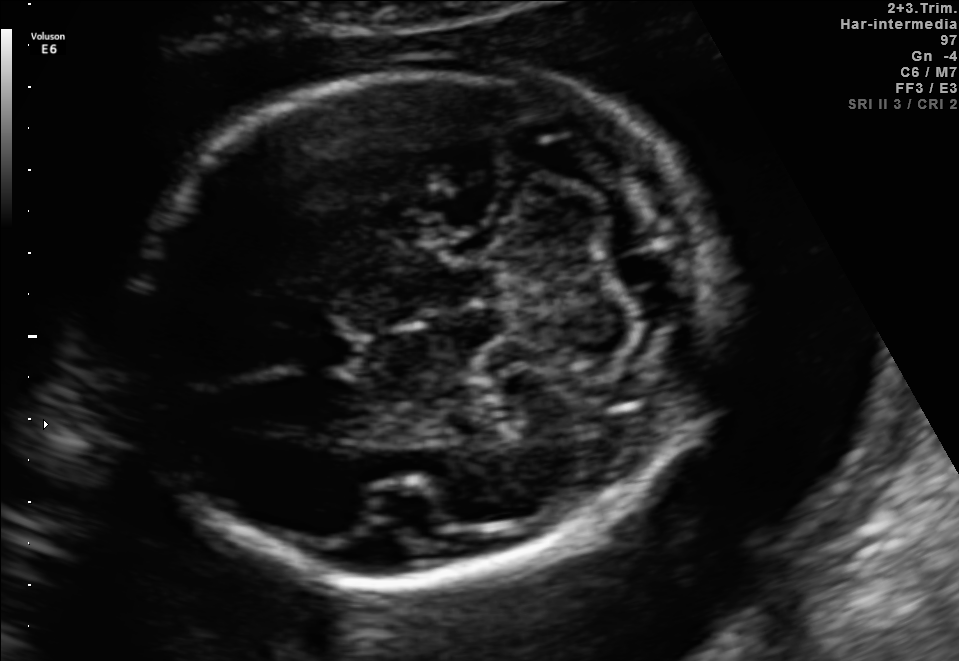
In this fetal brain, trans-cerebellum plane, give bounding boxes for the head outline, cavum septum pellucidum (CSP), and lateral ventricle (LV), where visible.

Head: [128,66,717,583]
CSP: [288,329,358,374]